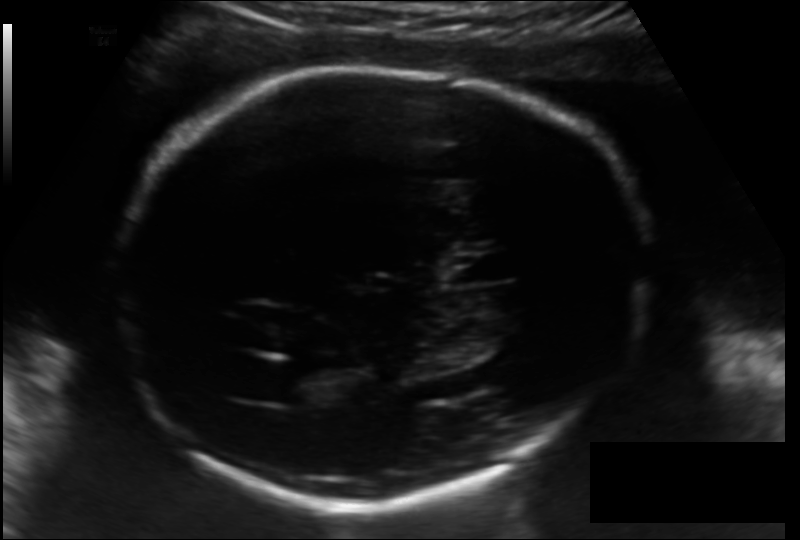
Fetal head ultrasound. Image width: 125.8 mm. Give [x1,y1,x2,y2] bounding boxes for each visible structure among: fetal head, CSP, LV.

Head: [113,64,648,504]